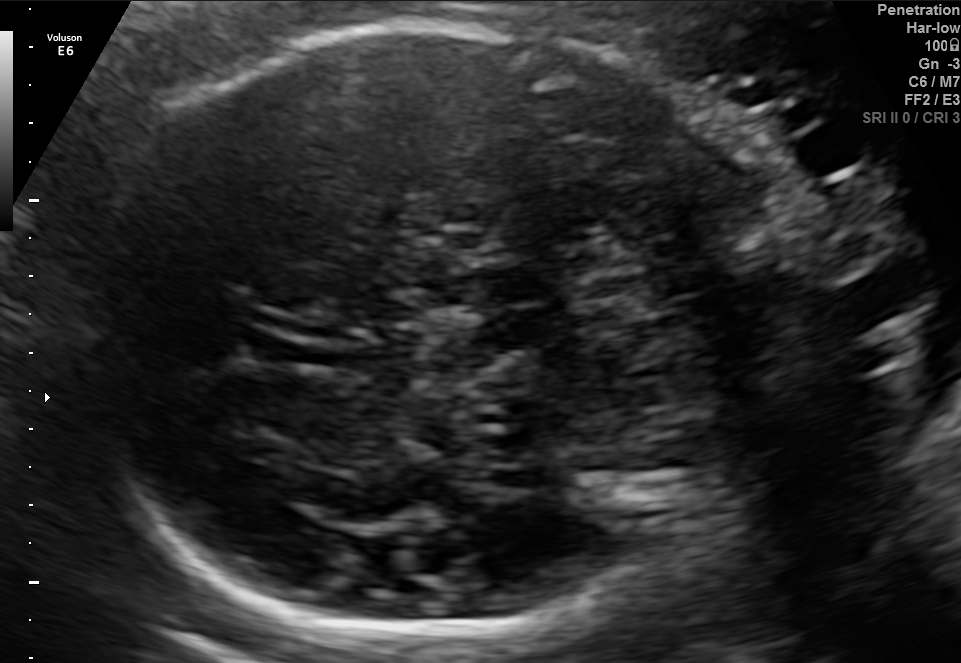
Classify this ultrasound image as one of these — fetal abdomen, fetal brain, fetal femur, fetal thorax, maternal cervix, or other. If it's fetal brain and one of the three standard brain planes (trans-thalamic, trans-cerebellum, trans-ventricular), name which.

Fetal brain (trans-thalamic plane)